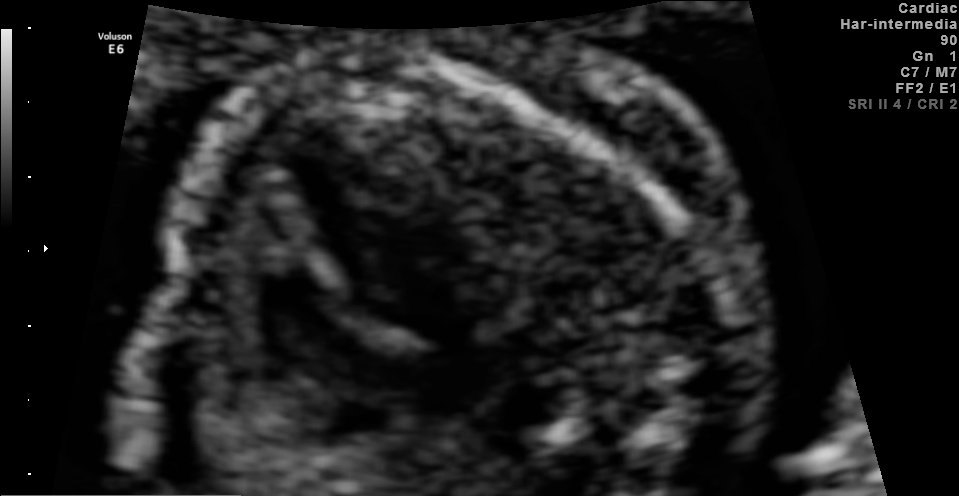
Identify the standard plane in this ultrasound image: fetal abdomen, fetal brain, fetal femur, fetal thorax, maternal cervix, or other. If it's fetal brain and one of the three standard brain planes (trans-thalamic, trans-cerebellum, trans-ventricular), name which.

Fetal thorax